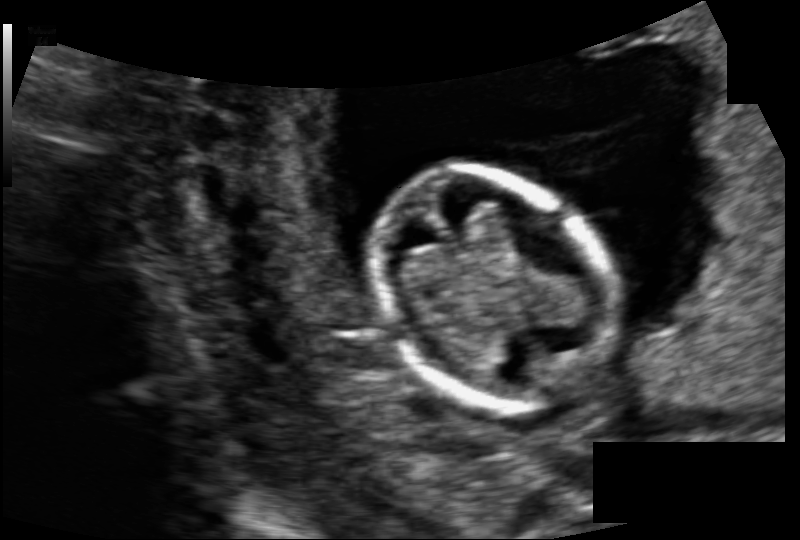
Fetal head ultrasound. Image width: 83.3 mm. Locate the fetal head.

Head: [373,167,607,410]